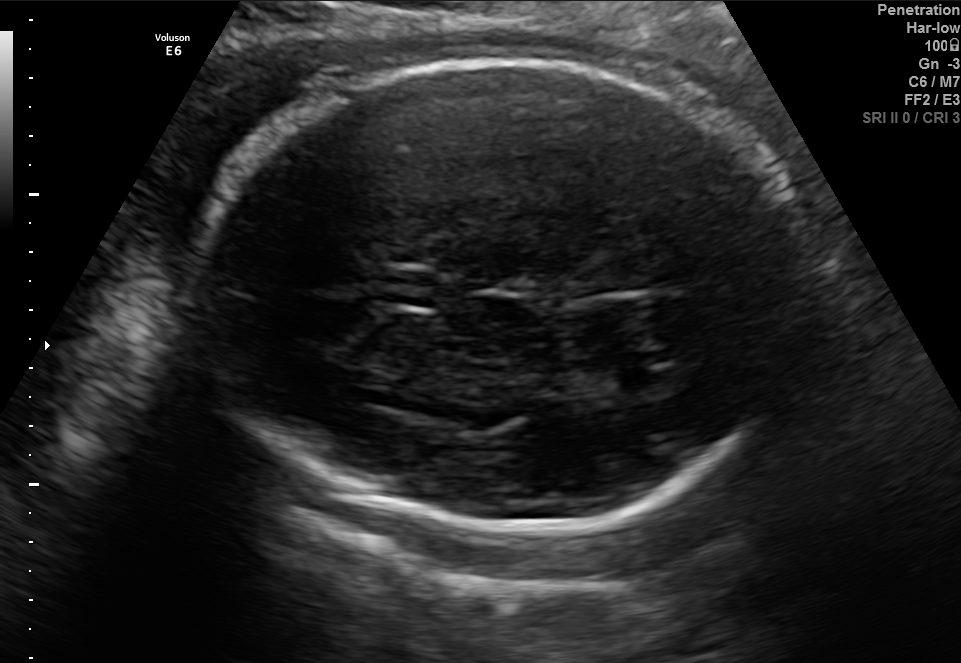
Fetal brain, trans-thalamic plane. Locate the fetal head.

Head: [192,59,821,532]